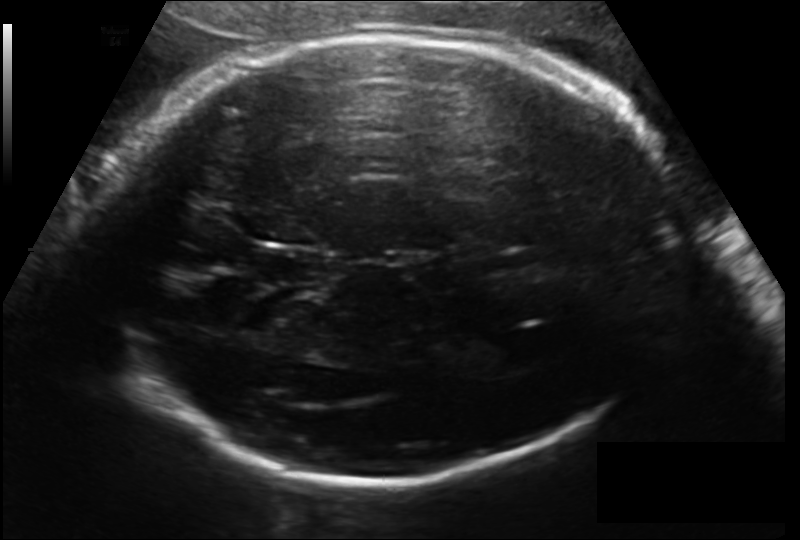
Estimate the fetal head circumference from this 2D ultrasound. Image width: 136.7 mm.

Head circumference: 283.8 mm.